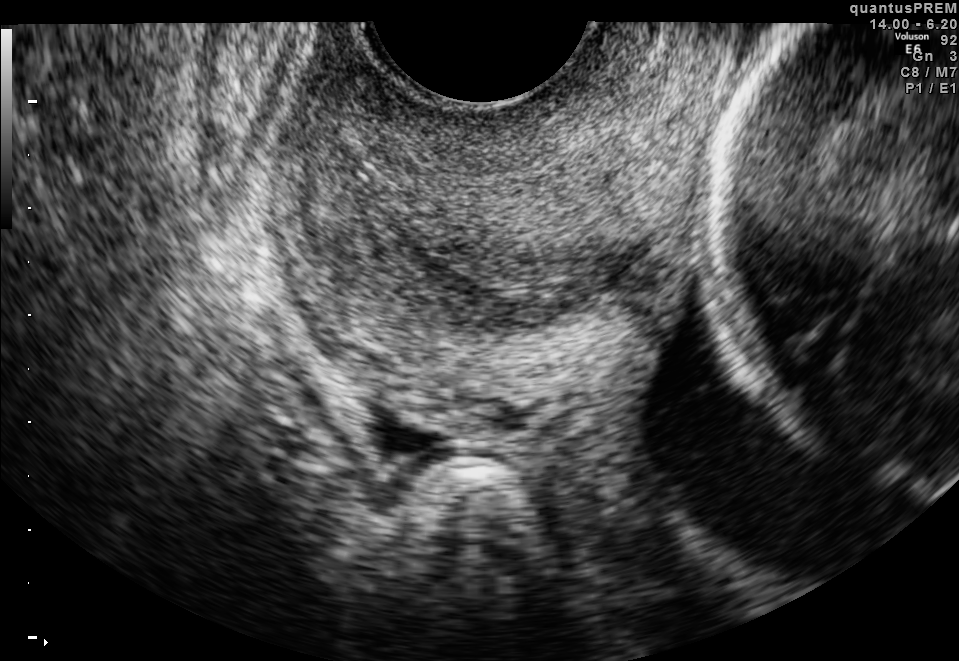
This is a 2D ultrasound frame. Does it show fetal abdomen, fetal brain, fetal femur, fetal thorax, maternal cervix, or other? If it's fetal brain and one of the three standard brain planes (trans-thalamic, trans-cerebellum, trans-ventricular), name which.

Maternal cervix